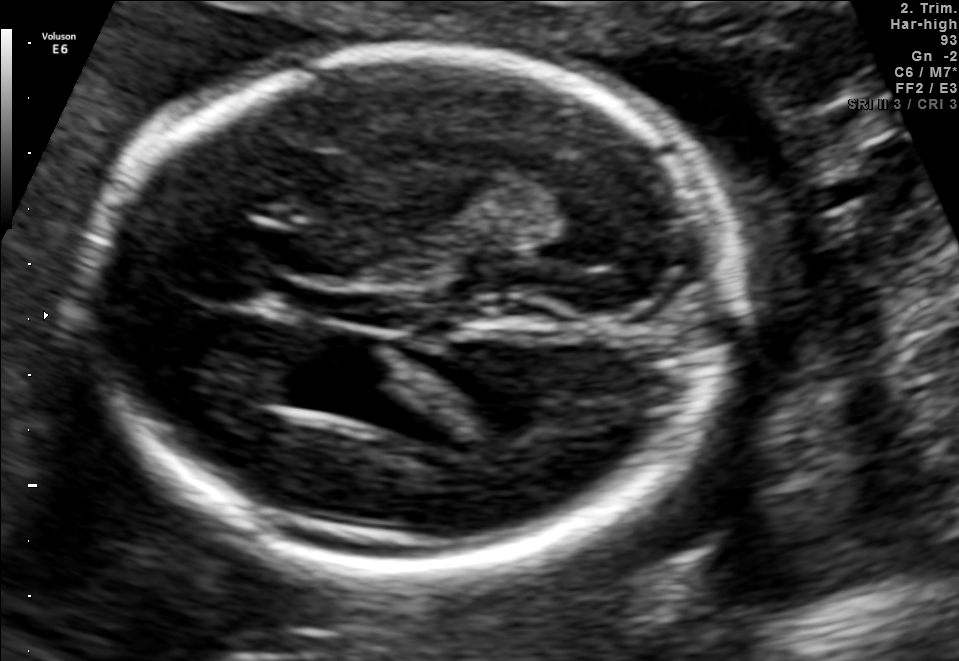
Identify the standard plane in this ultrasound image: fetal abdomen, fetal brain, fetal femur, fetal thorax, maternal cervix, or other. If it's fetal brain and one of the three standard brain planes (trans-thalamic, trans-cerebellum, trans-ventricular), name which.

Fetal brain (trans-thalamic plane)